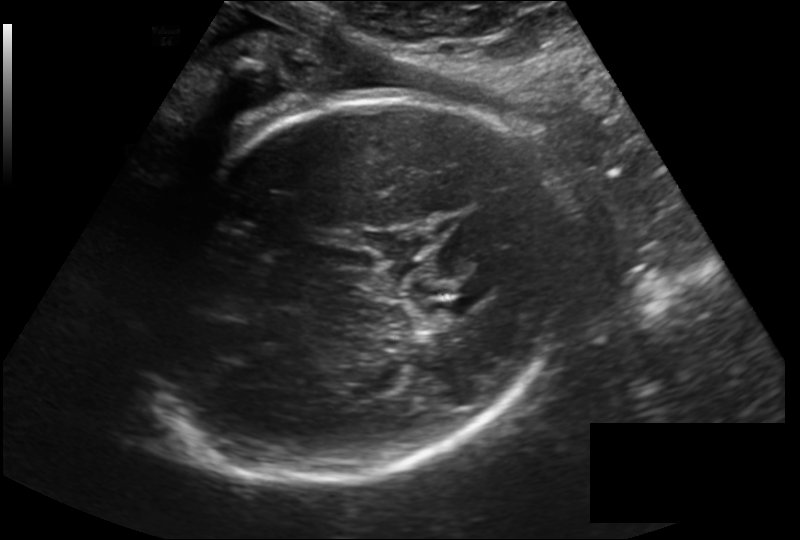
Fetal head ultrasound. Image width: 175.4 mm. Locate the fetal head.

Head: [124,96,574,484]